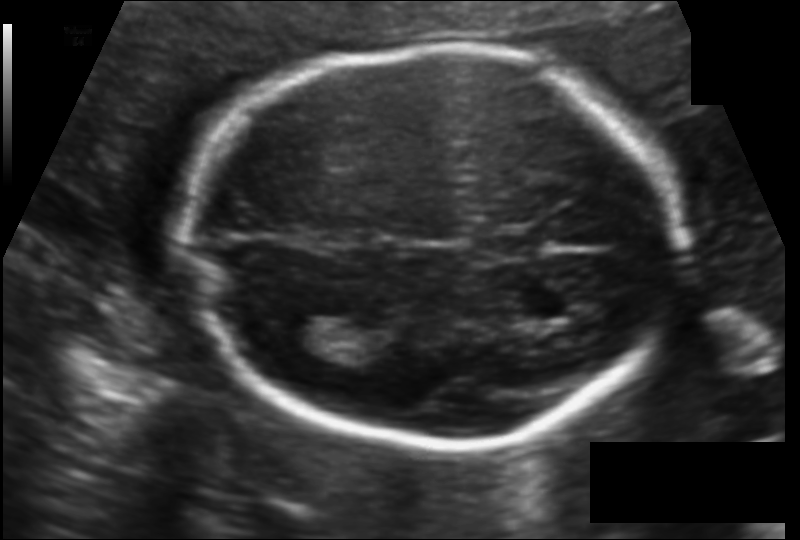
Fetal head ultrasound. Image width: 99.4 mm. Where is the lateral ventricle?

Lateral ventricle bounding box: [266,312,325,355]